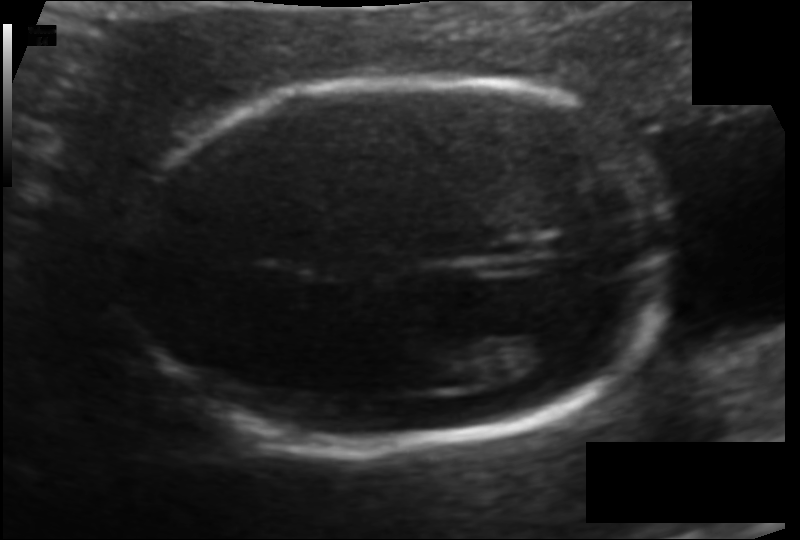
Measure the fetal head circumference shown in this ultrasound image. Image width: 83.8 mm.

Head circumference: 156.6 mm.